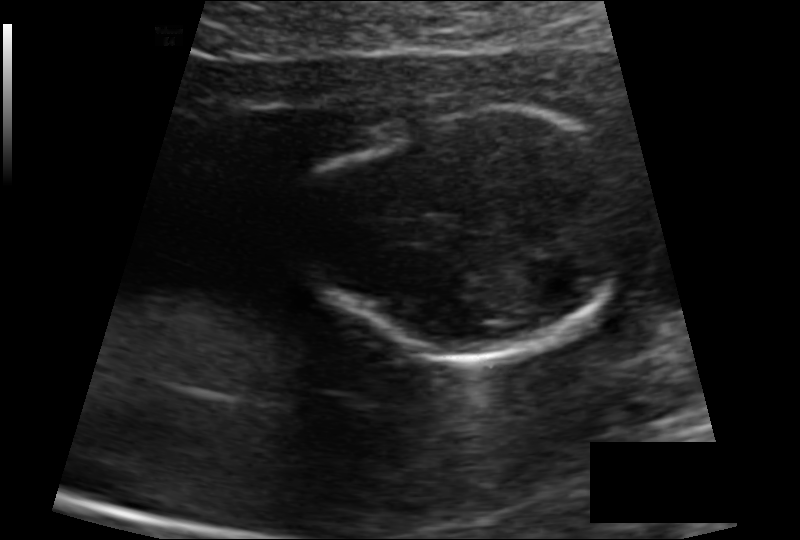
Estimate the fetal head circumference from this 2D ultrasound. Image width: 87.9 mm.

Head circumference: 102.8 mm.